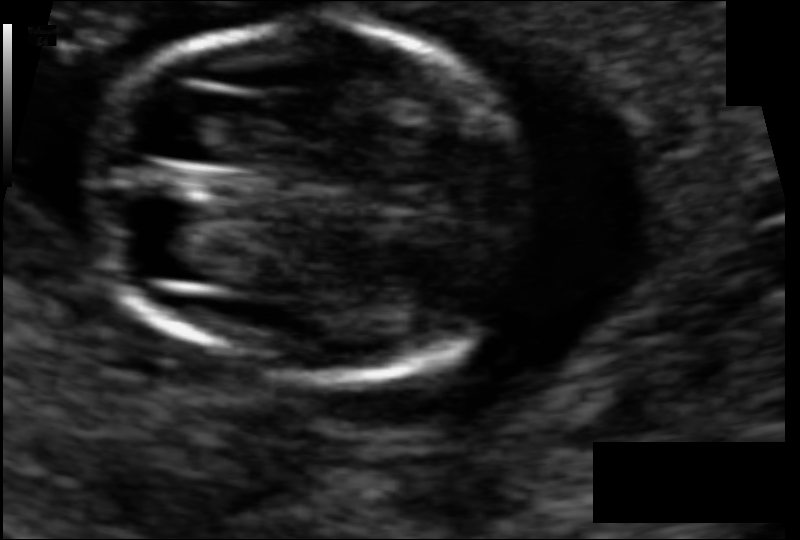
In this fetal head ultrasound, give the bounding box of the fetal head. Image width: 48.6 mm.

[93,21,542,383]